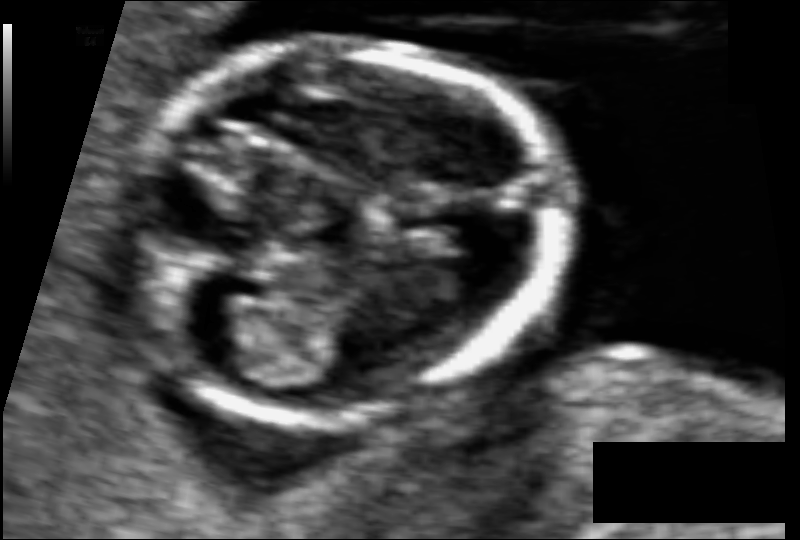
What is the fetal head circumference? Image width is 47.6 mm.

79.5 mm